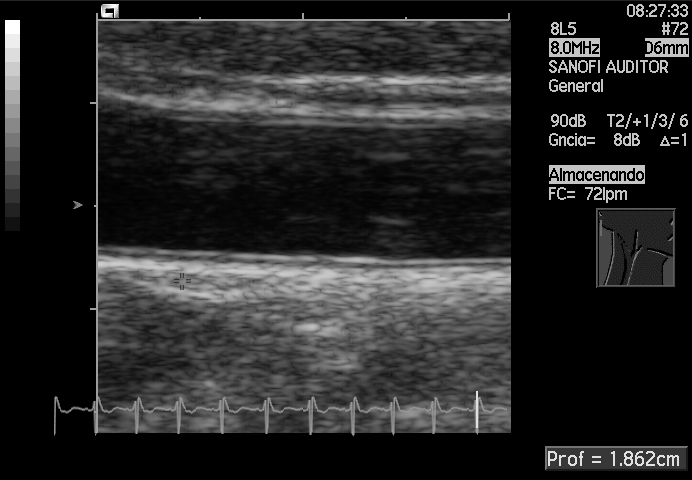
Identify the standard plane in this ultrasound image: fetal abdomen, fetal brain, fetal femur, fetal thorax, maternal cervix, or other. If it's fetal brain and one of the three standard brain planes (trans-thalamic, trans-cerebellum, trans-ventricular), name which.

Other